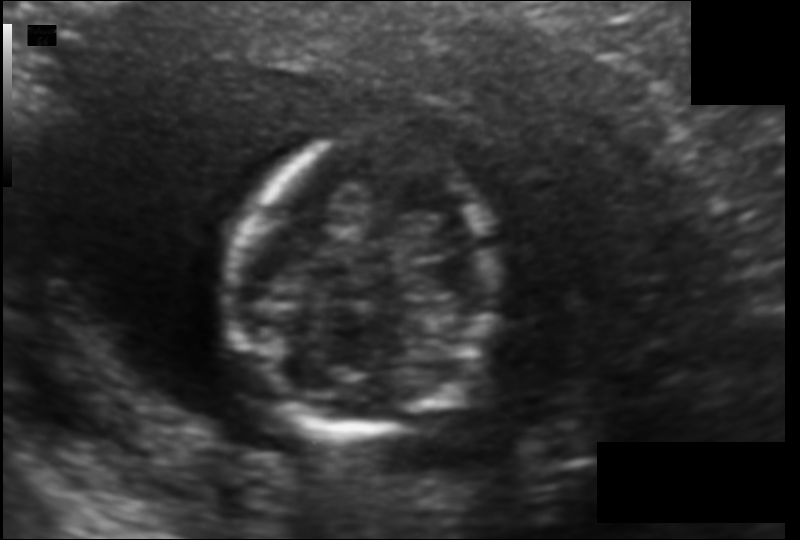
Fetal head ultrasound. Image width: 83.0 mm. Locate the fetal head and, if visible, the cavum septum pellucidum (CSP) and lateral ventricle (LV). Give bounding boxes as [x1,y1,x2,y2].

Head: [228,138,494,435]